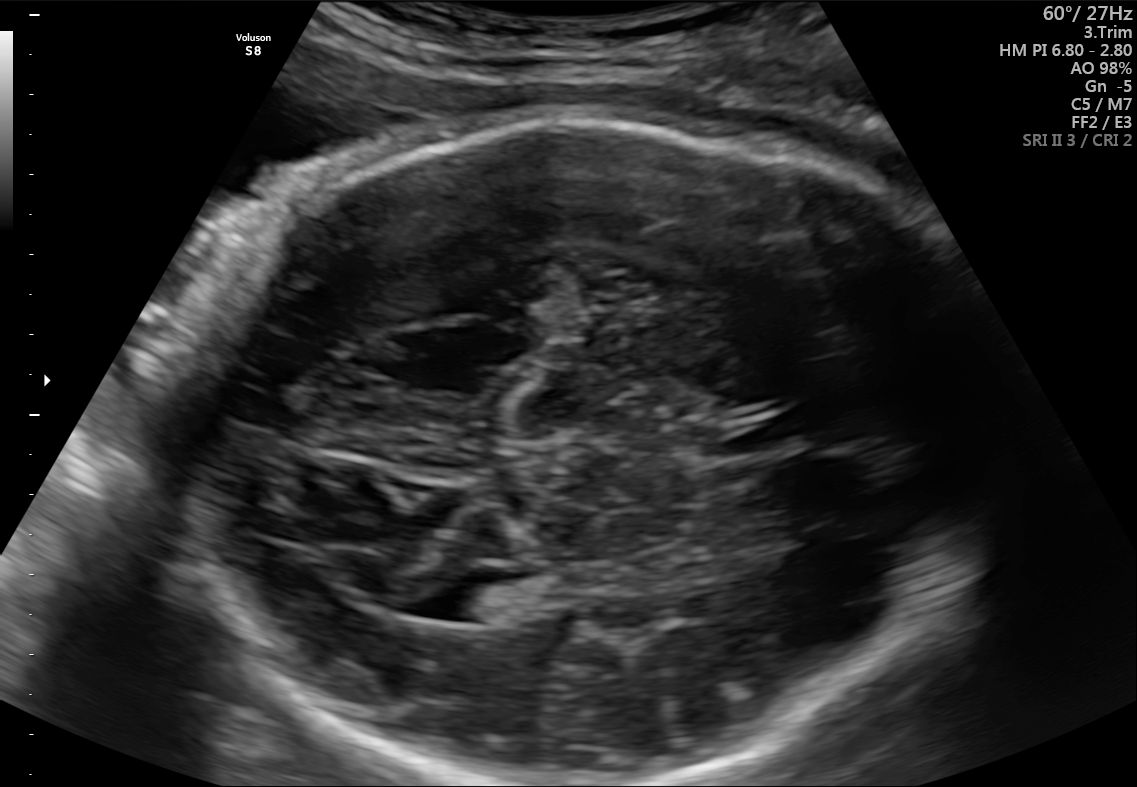
Fetal brain, trans-thalamic plane. Where is the cavum septum pellucidum?

CSP bounding box: [710,410,801,461]